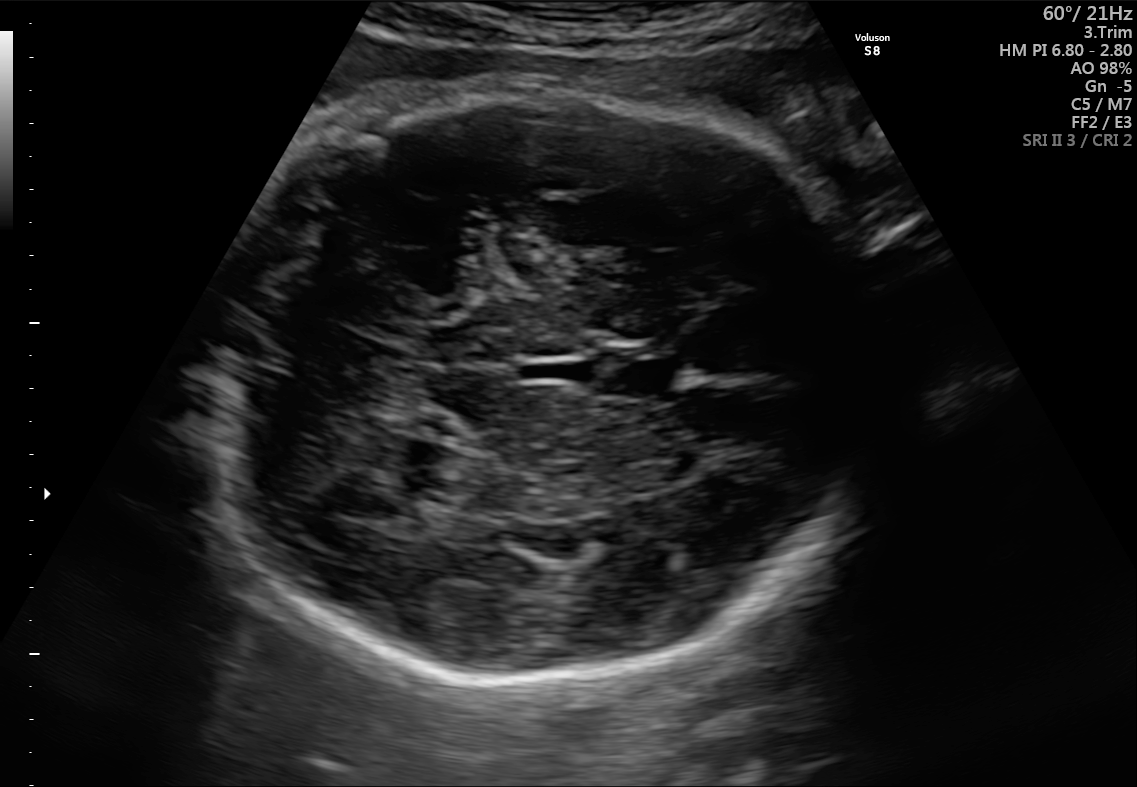
In this fetal brain, trans-cerebellum plane, give bounding boxes for the head outline, cavum septum pellucidum (CSP), and lateral ventricle (LV), where visible.

Head: [207,89,877,681]
CSP: [601,340,684,401]